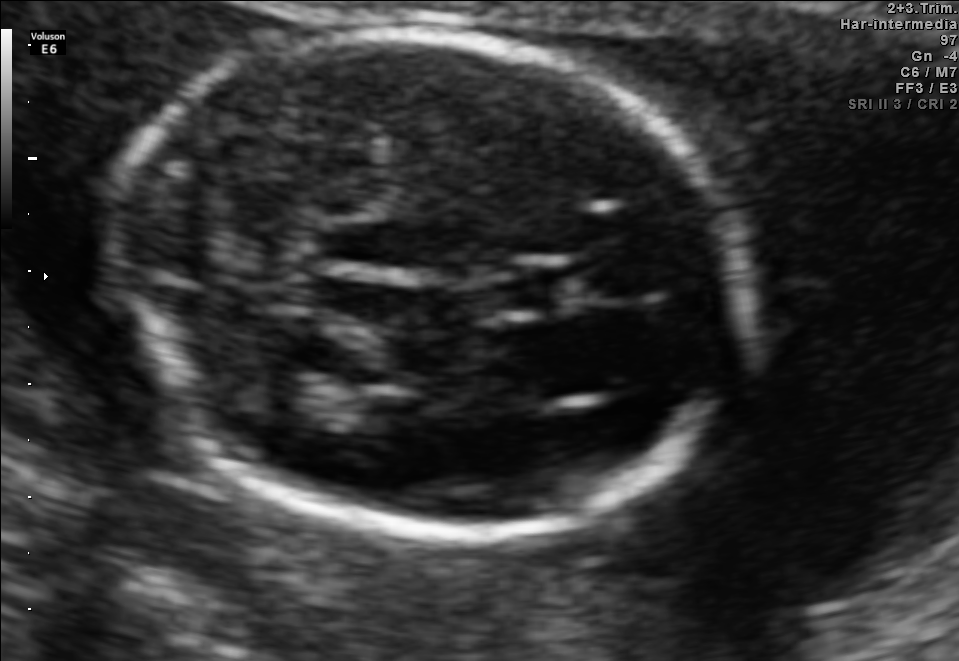
In this fetal brain, trans-thalamic plane, give the bounding box of the cavum septum pellucidum.

[492,268,559,307]